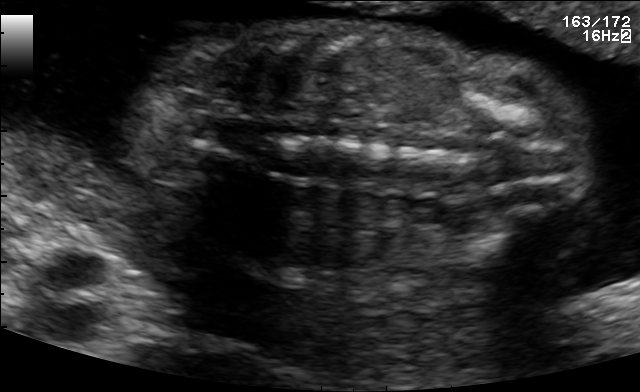
Which standard ultrasound plane is shown: fetal abdomen, fetal brain, fetal femur, fetal thorax, maternal cervix, or other? If it's fetal brain and one of the three standard brain planes (trans-thalamic, trans-cerebellum, trans-ventricular), name which.

Other